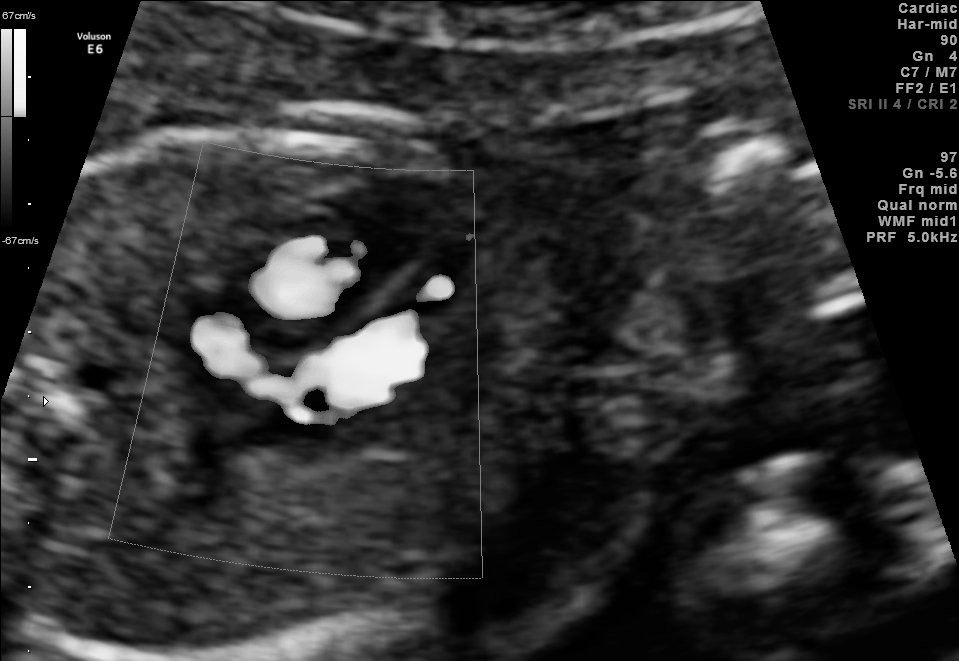
Classify this ultrasound image as one of these — fetal abdomen, fetal brain, fetal femur, fetal thorax, maternal cervix, or other. If it's fetal brain and one of the three standard brain planes (trans-thalamic, trans-cerebellum, trans-ventricular), name which.

Other